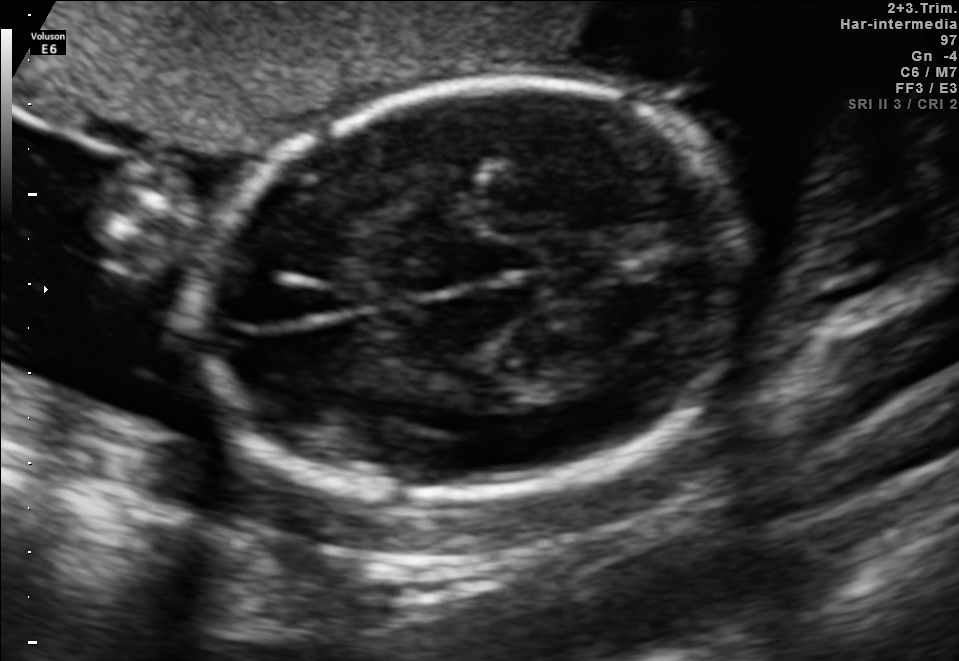
Fetal brain, trans-thalamic plane. Give [x1,y1,x2,y2] bounding boxes for each visible structure among: fetal head, CSP, LV.

Head: [193,80,752,495]